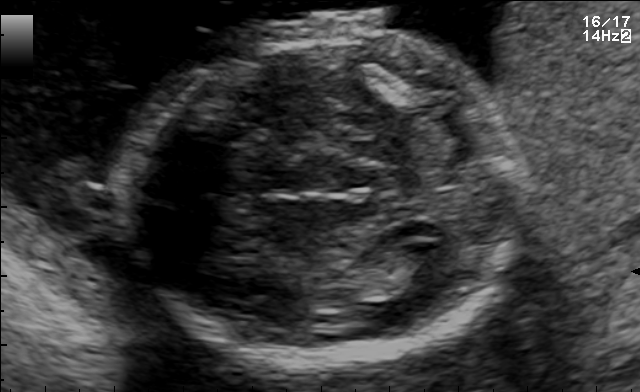
Fetal brain, trans-thalamic plane. Give [x1,y1,x2,y2] bounding boxes for each visible structure among: fetal head, CSP, LV.

Head: [121,23,519,361]